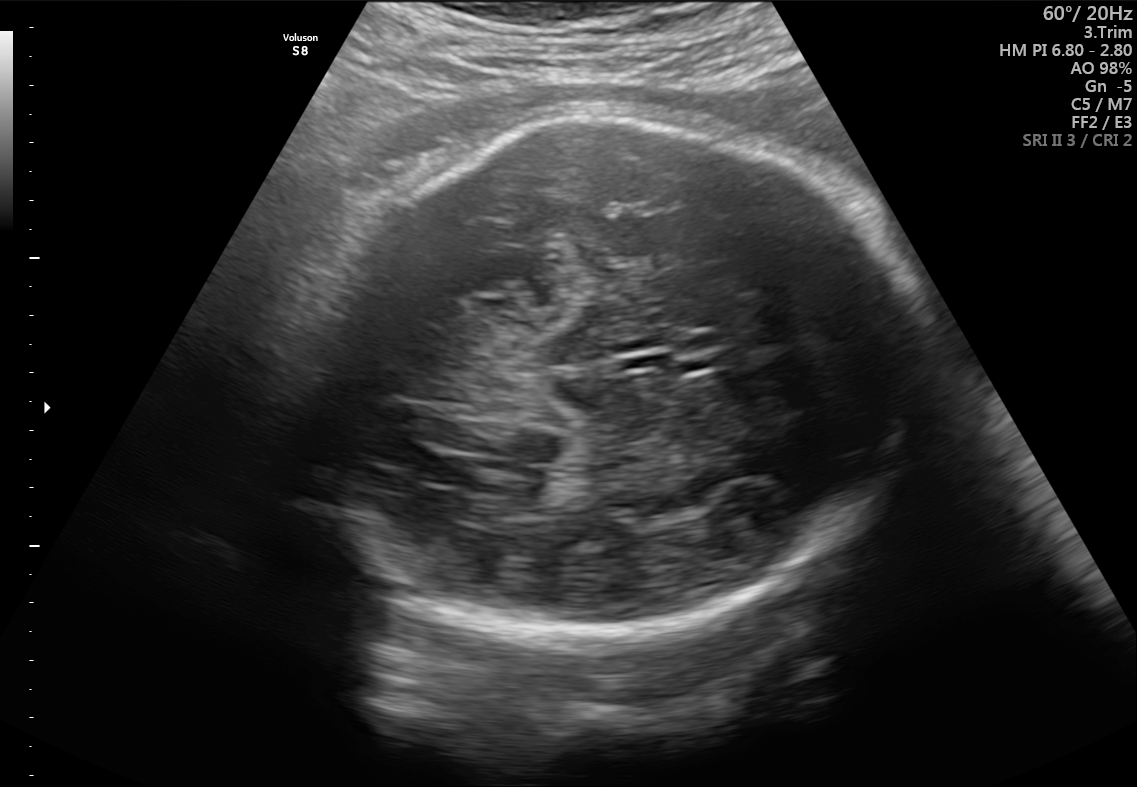
In this fetal brain, trans-thalamic plane, give bounding boxes for the head outline, cavum septum pellucidum (CSP), and lateral ventricle (LV), where visible.

Head: [292,110,931,639]